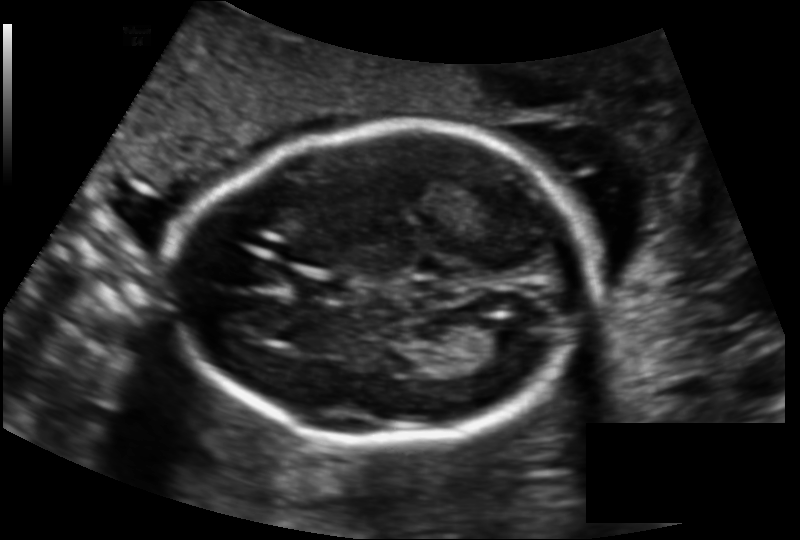
Fetal head ultrasound. Image width: 109.7 mm. Locate the fetal head.

Head: [177,124,593,444]